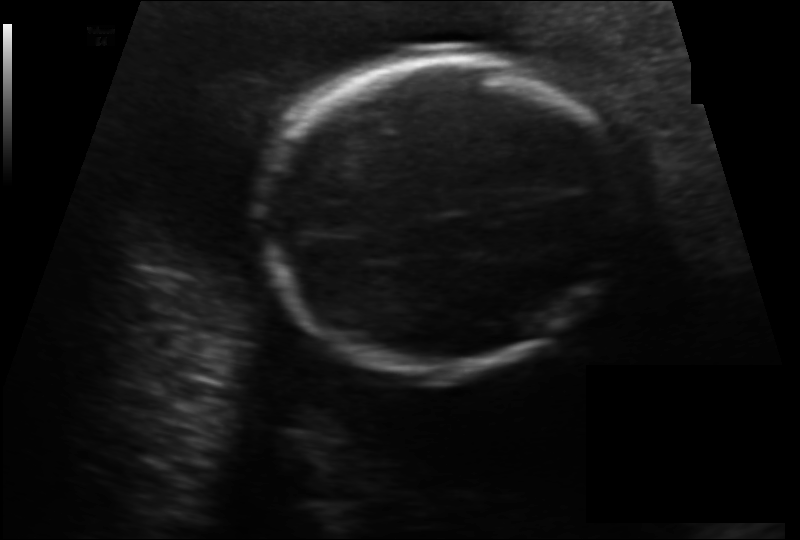
What is the fetal head circumference? Image width is 124.9 mm.

171.4 mm